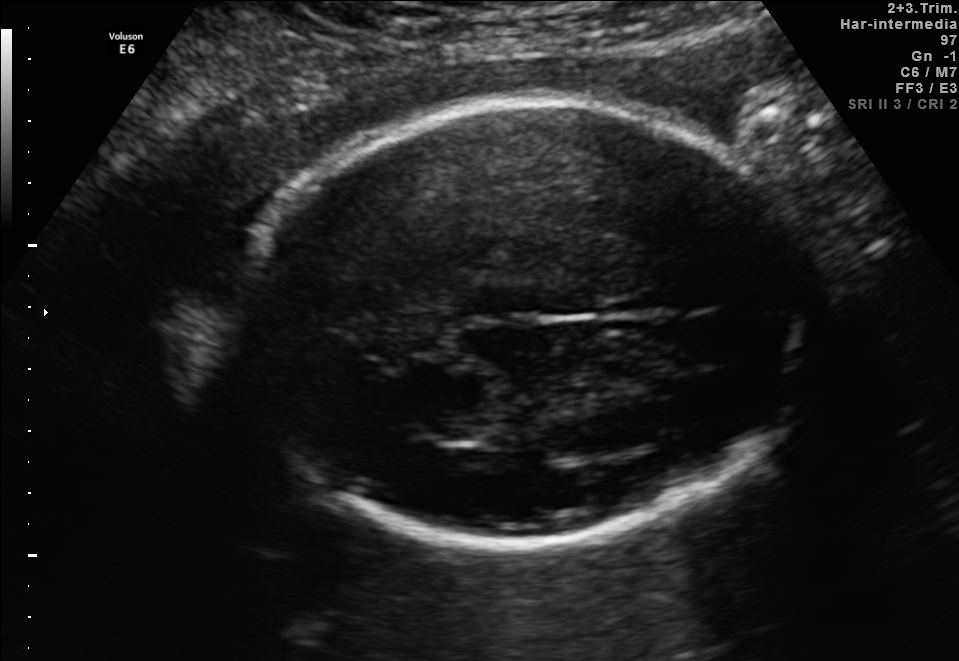
In this fetal brain, trans-thalamic plane, give the bounding box of the fetal head.

[222,102,833,547]